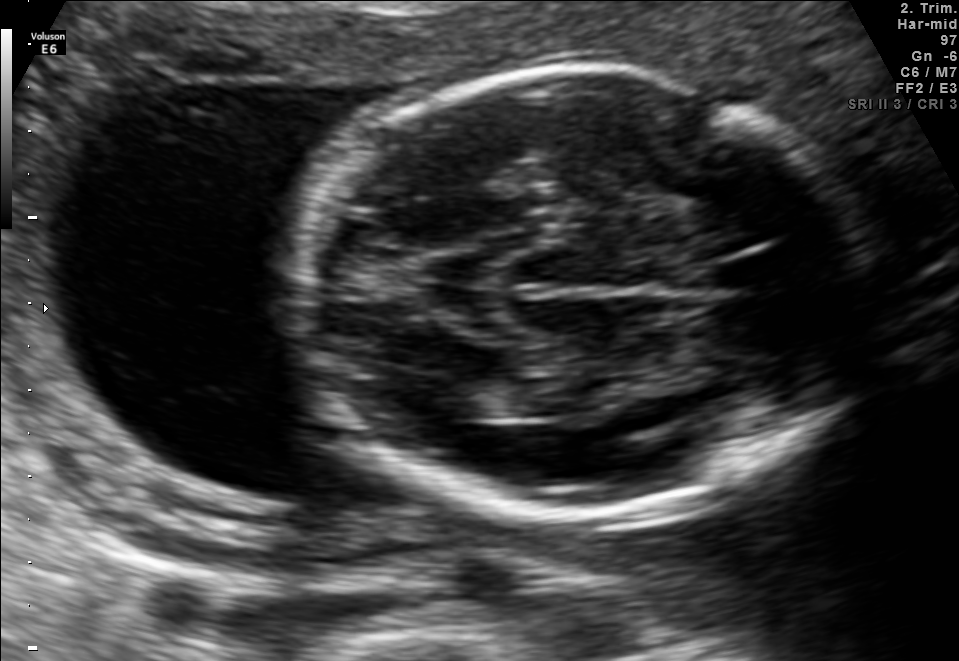
Fetal brain, trans-thalamic plane. Locate the fetal head.

Head: [298,69,867,516]